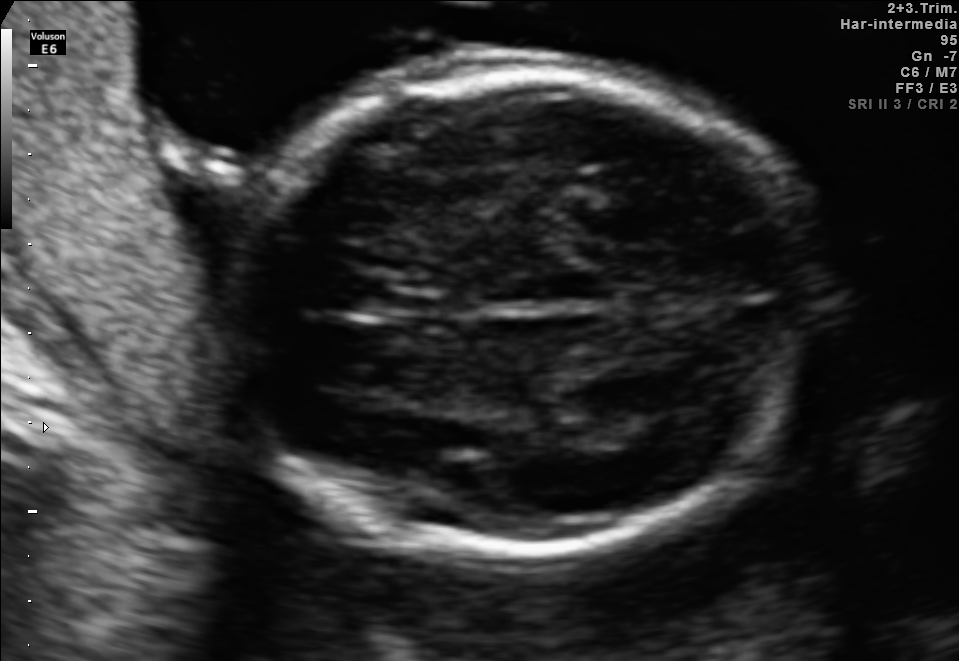
Fetal brain, trans-thalamic plane. Locate the fetal head and, if visible, the cavum septum pellucidum (CSP) and lateral ventricle (LV). Give bounding boxes as [x1,y1,x2,y2].

Head: [209,74,800,555]